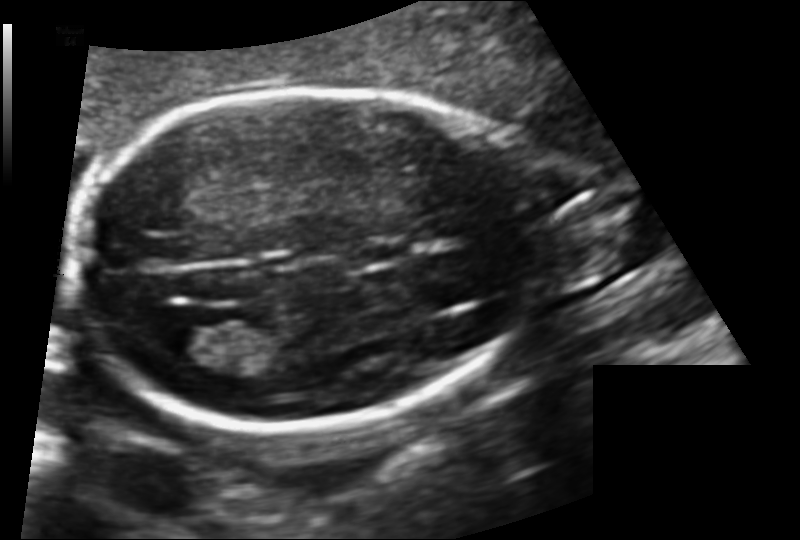
Estimate the fetal head circumference from this 2D ultrasound. Image width: 102.4 mm.

Head circumference: 170.6 mm.